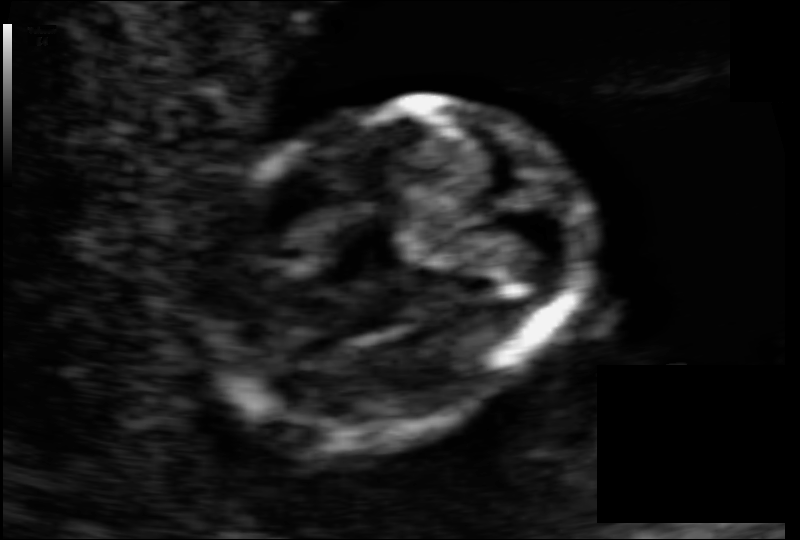
Fetal head ultrasound. Image width: 55.0 mm. Locate the fetal head.

Head: [206,101,582,444]